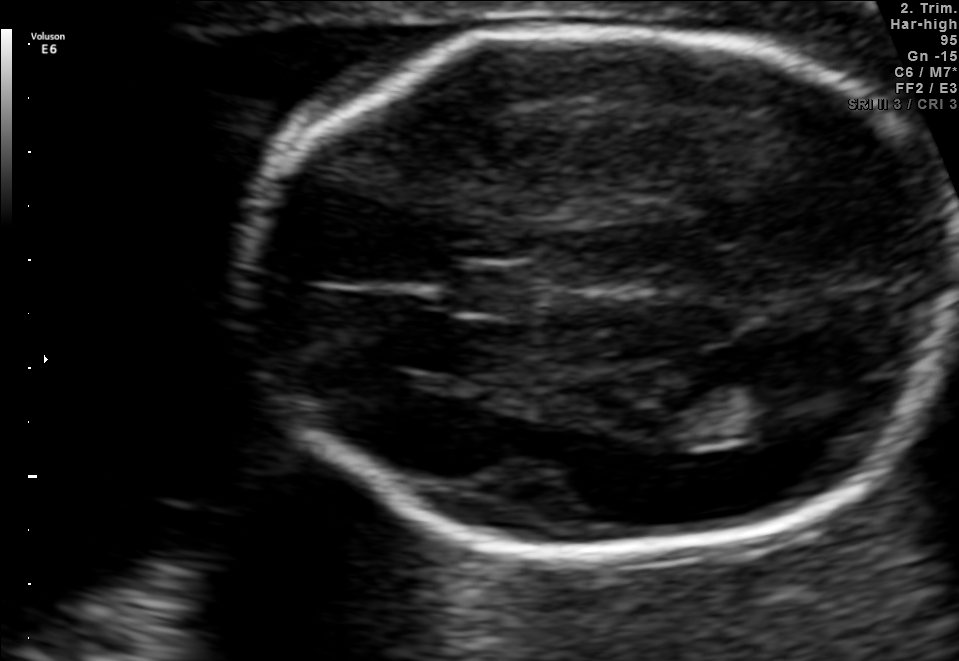
In this fetal brain, trans-thalamic plane, give the bounding box of the fetal head.

[240,29,958,552]